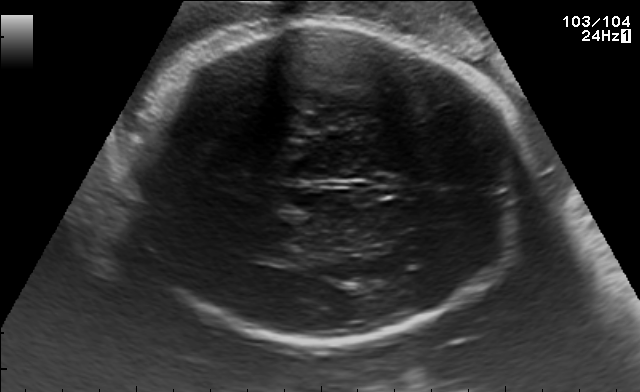
Fetal brain, trans-thalamic plane. Give [x1,y1,x2,y2] bounding boxes for each visible structure among: fetal head, CSP, LV.

Head: [125,24,530,342]